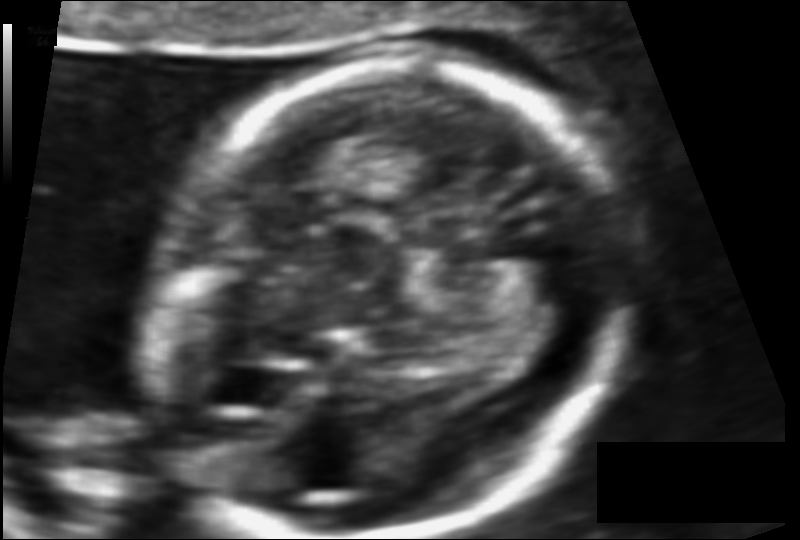
Measure the fetal head circumference shown in this ultrasound image. Image width: 66.0 mm.

Head circumference: 130.5 mm.